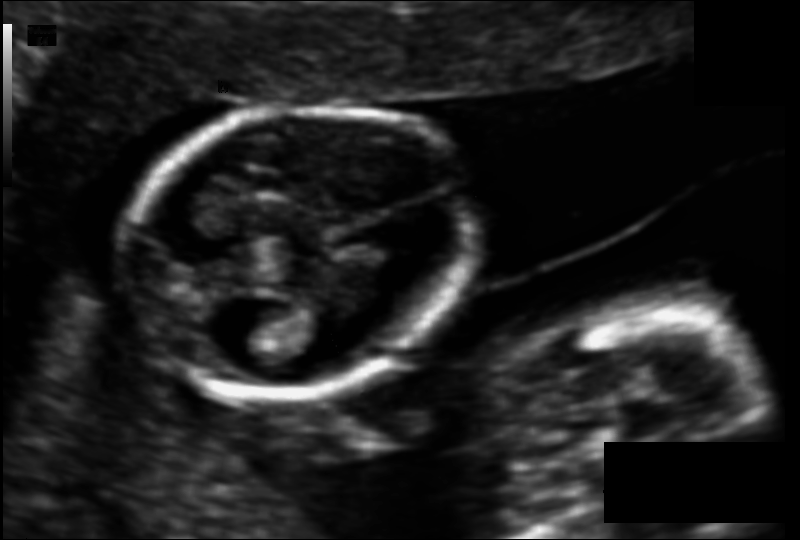
In this fetal head ultrasound, give bounding boxes for the head outline, cavum septum pellucidum (CSP), and lateral ventricle (LV), where visible. Image width: 76.3 mm.

Head: [123,105,474,395]